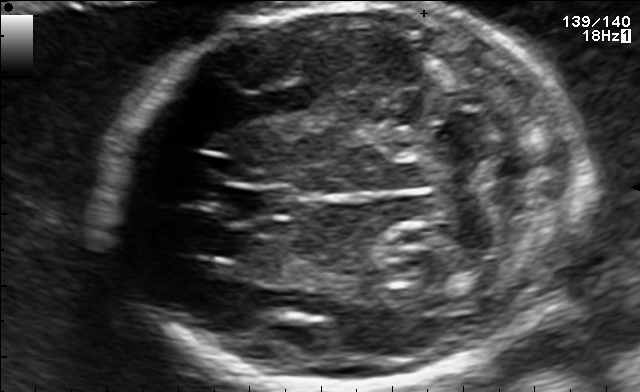
In this fetal brain, trans-cerebellum plane, give the bounding box of the fetal head.

[107,5,587,388]